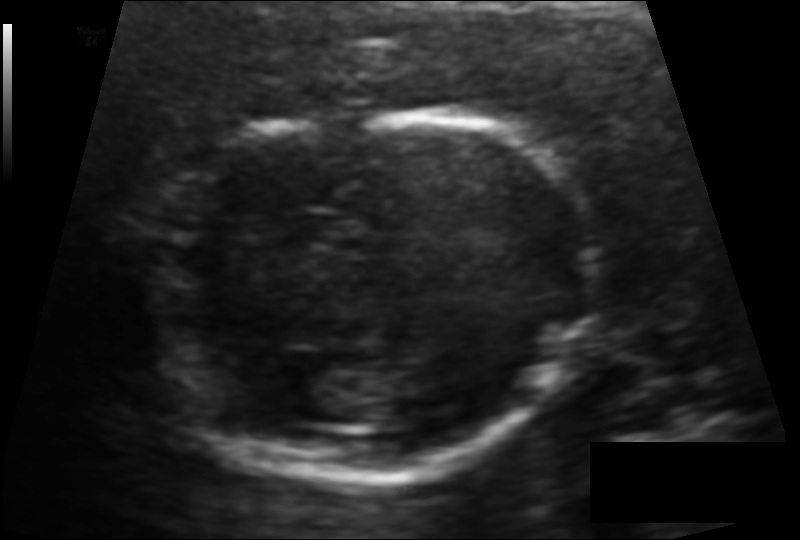
In this fetal head ultrasound, give the bounding box of the fetal head. Image width: 81.2 mm.

[148,111,601,478]